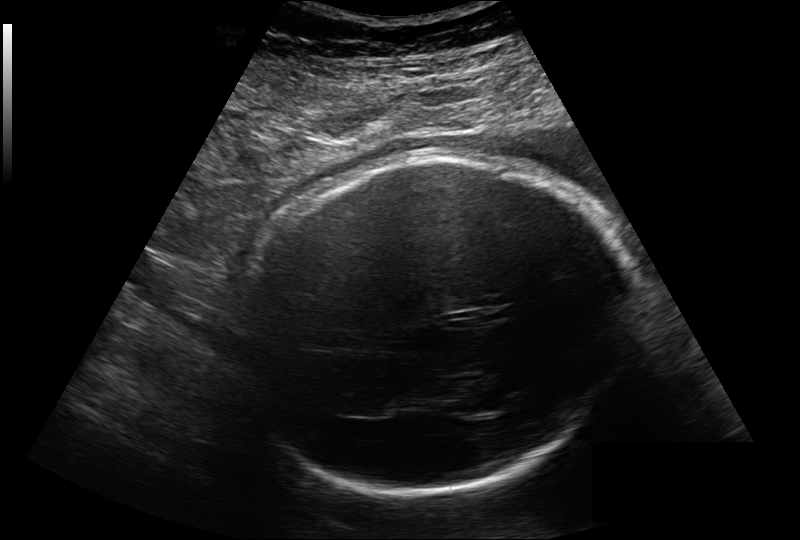
Estimate the fetal head circumference from this 2D ultrasound.

Head circumference: 315.7 mm (image width 211.0 mm).